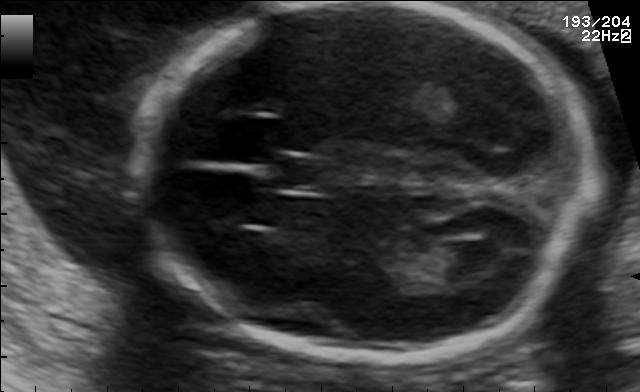
In this fetal brain, trans-ventricular plane, give the bounding box of the cavum septum pellucidum.

[273,154,335,195]